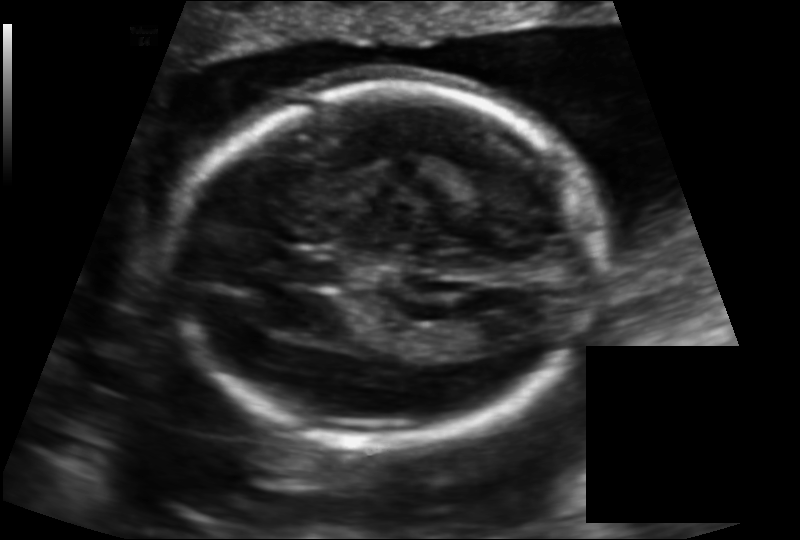
In this fetal head ultrasound, give the bounding box of the lateral ventricle. Image width: 106.6 mm.

[453,313,518,357]